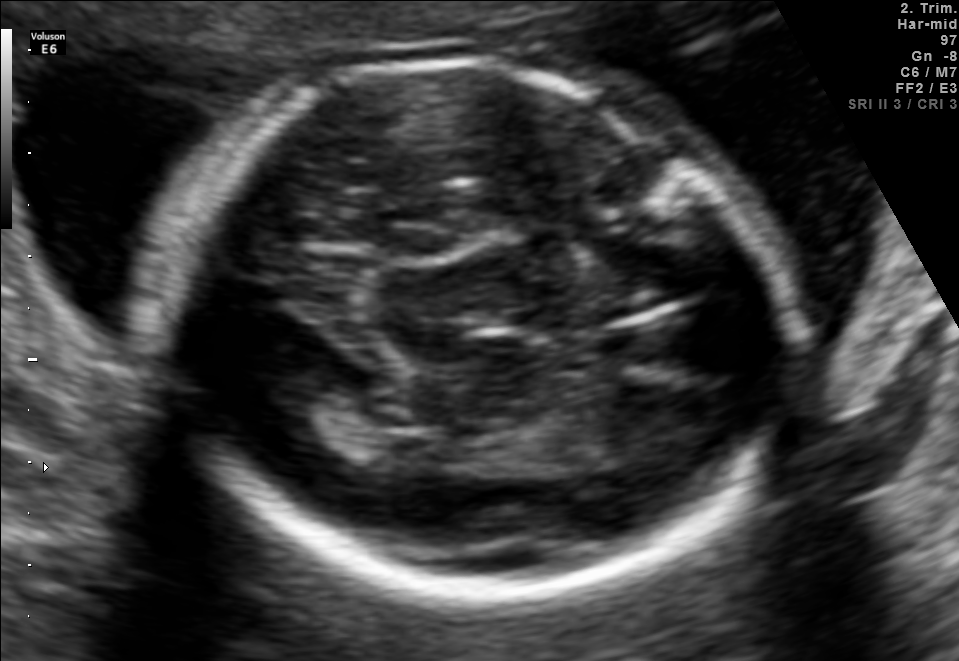
Fetal brain, trans-thalamic plane. Locate the fetal head.

Head: [158,64,795,599]